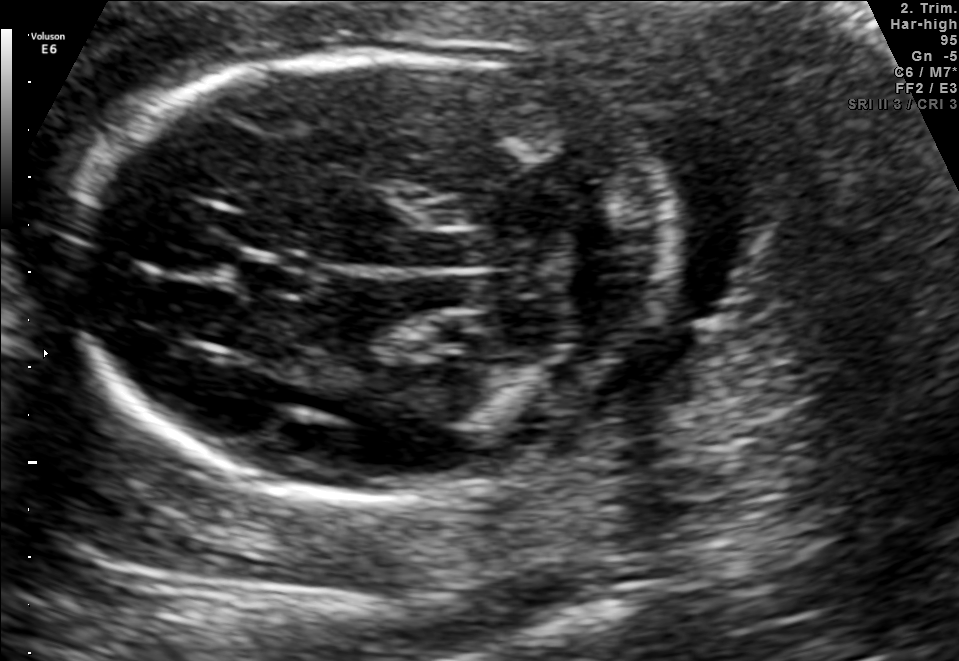
Fetal brain, trans-cerebellum plane. Locate the fetal head.

Head: [68,55,673,496]